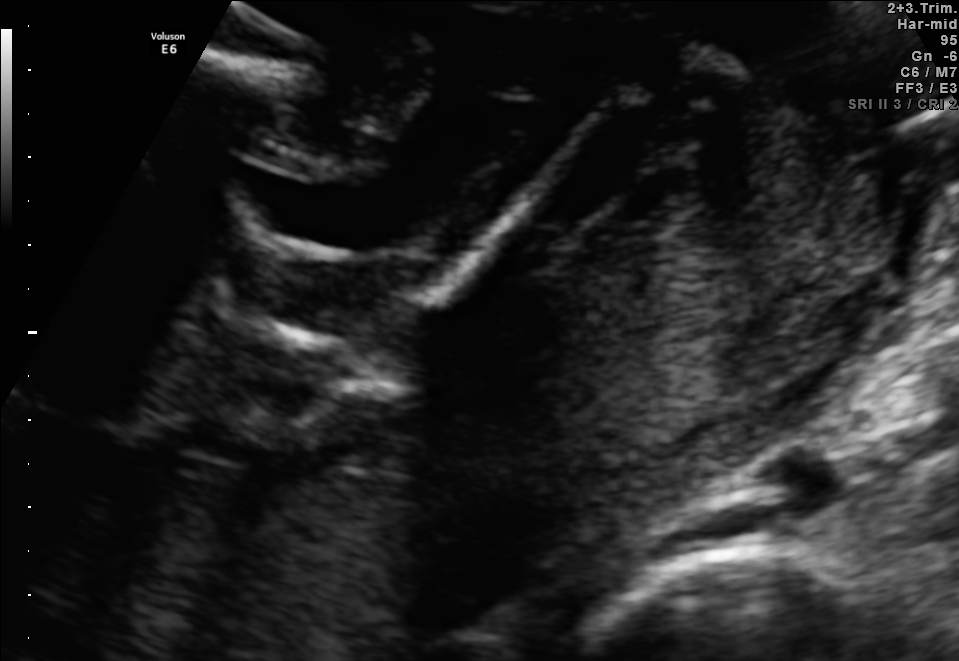
Identify the standard plane in this ultrasound image: fetal abdomen, fetal brain, fetal femur, fetal thorax, maternal cervix, or other. If it's fetal brain and one of the three standard brain planes (trans-thalamic, trans-cerebellum, trans-ventricular), name which.

Other